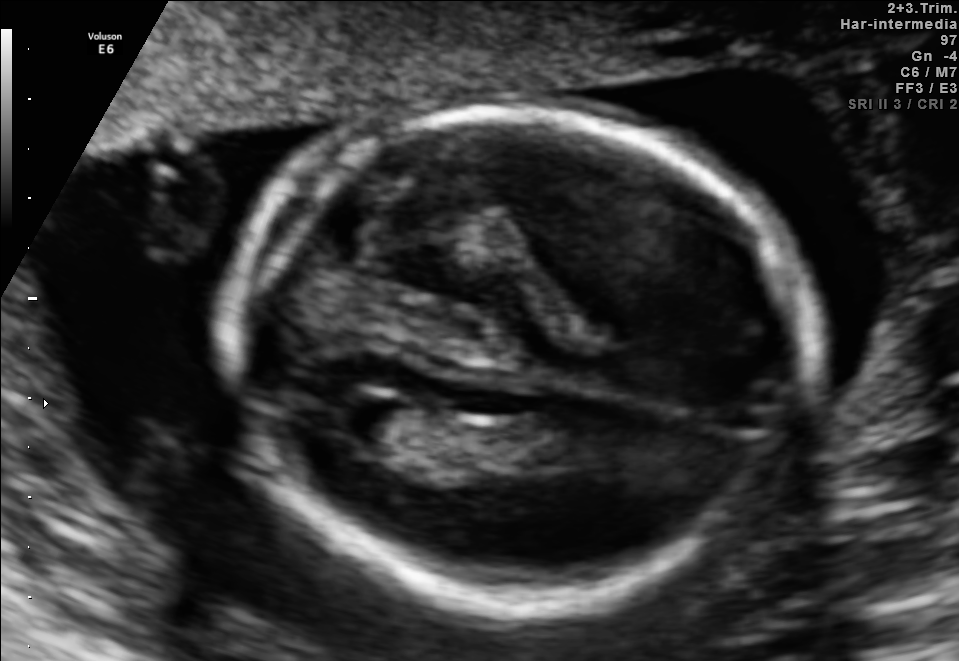
Fetal brain, trans-ventricular plane. Locate the fetal head and, if visible, the cavum septum pellucidum (CSP) and lateral ventricle (LV). Give bounding boxes as [x1,y1,x2,y2].

Head: [215,101,826,618]
Lateral ventricle: [327,386,409,450]